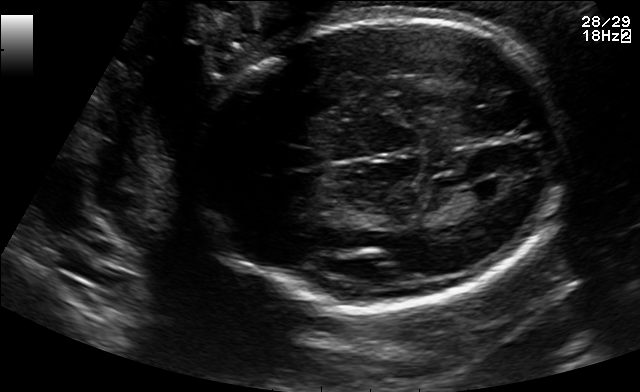
Fetal brain, trans-ventricular plane. Where is the fetal head?

Head bounding box: [200,14,574,310]